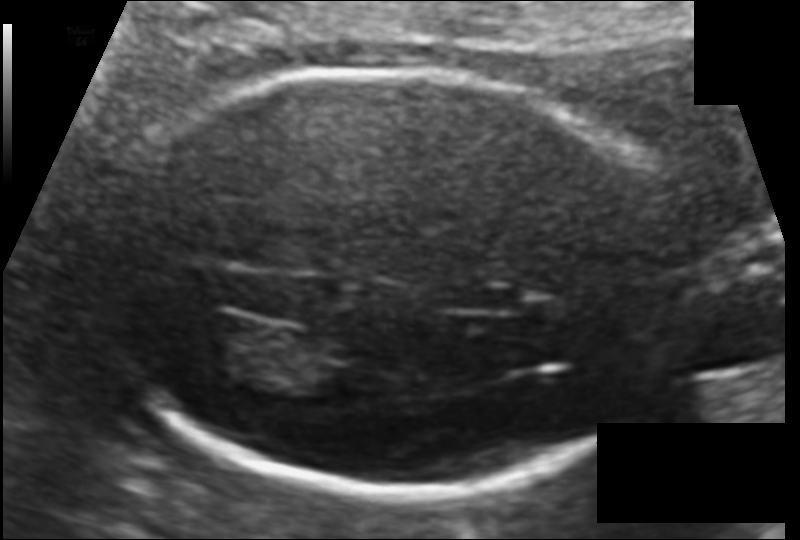
Fetal head ultrasound. Image width: 82.9 mm. Locate the fetal head and, if visible, the cavum septum pellucidum (CSP) and lateral ventricle (LV). Give bounding boxes as [x1,y1,x2,y2].

Head: [103,73,687,490]